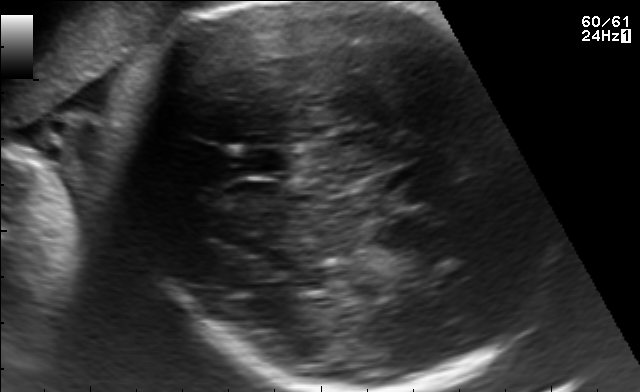
In this fetal brain, trans-thalamic plane, give the bounding box of the fetal head.

[137,3,525,389]